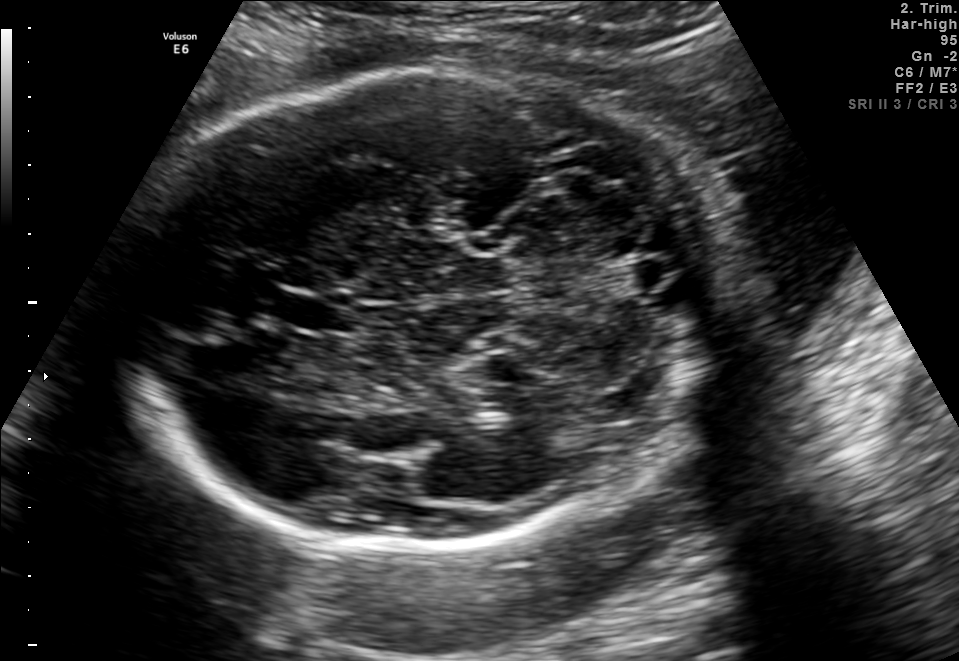
Fetal brain, trans-cerebellum plane. Locate the fetal head.

Head: [123,71,720,554]